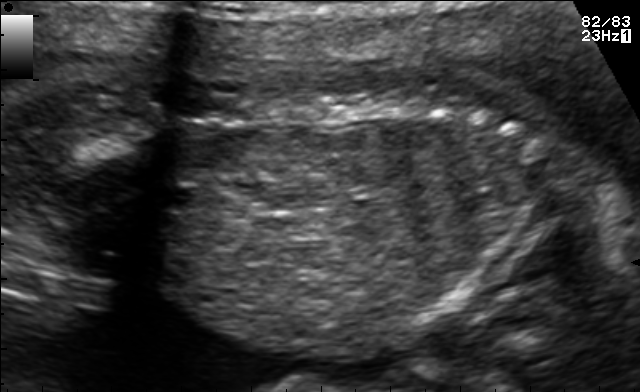
This is a 2D ultrasound frame. Does it show fetal abdomen, fetal brain, fetal femur, fetal thorax, maternal cervix, or other? If it's fetal brain and one of the three standard brain planes (trans-thalamic, trans-cerebellum, trans-ventricular), name which.

Other